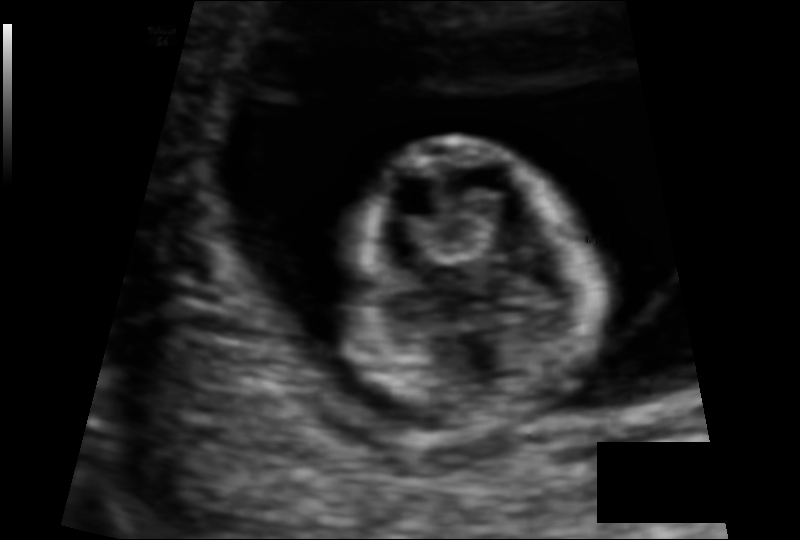
Fetal head ultrasound. Image width: 70.2 mm. Locate the fetal head and, if visible, the cavum septum pellucidum (CSP) and lateral ventricle (LV). Give bounding boxes as [x1,y1,x2,y2].

Head: [349,138,596,428]